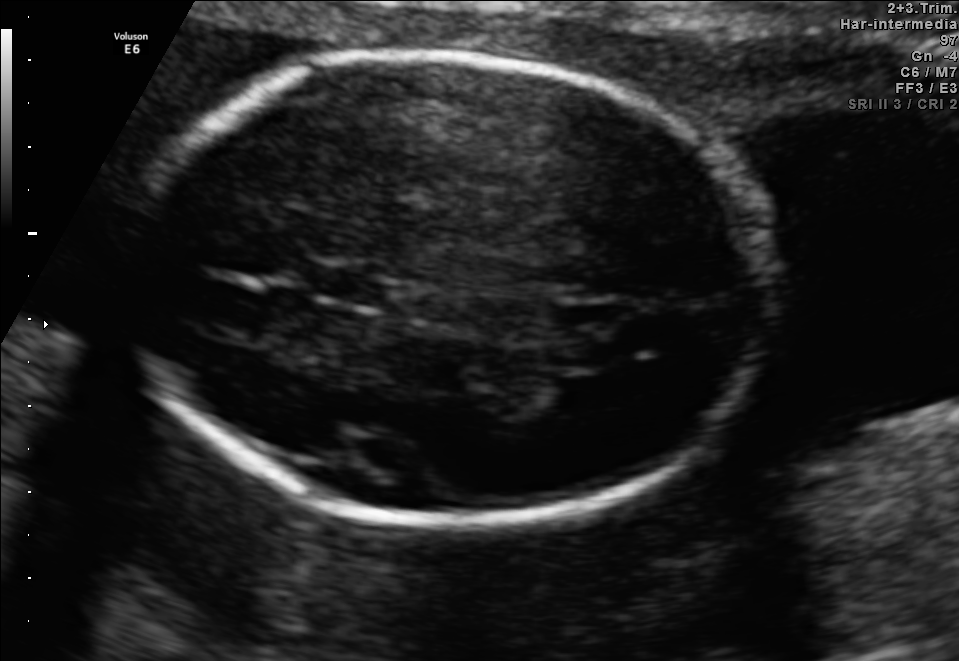
Which standard ultrasound plane is shown: fetal abdomen, fetal brain, fetal femur, fetal thorax, maternal cervix, or other? If it's fetal brain and one of the three standard brain planes (trans-thalamic, trans-cerebellum, trans-ventricular), name which.

Fetal brain (trans-thalamic plane)